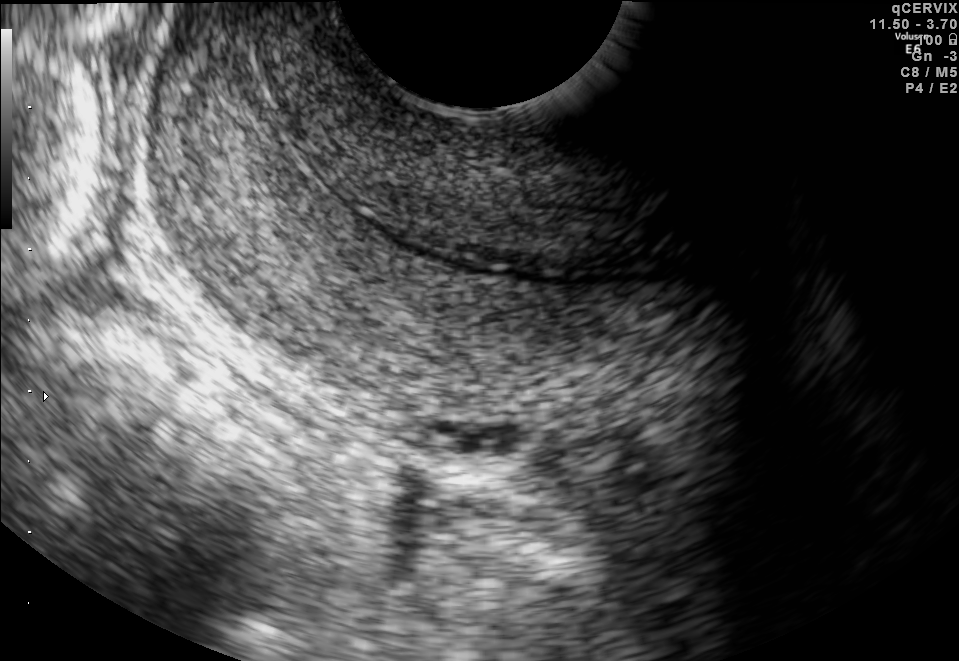
This is a 2D ultrasound frame. Does it show fetal abdomen, fetal brain, fetal femur, fetal thorax, maternal cervix, or other? If it's fetal brain and one of the three standard brain planes (trans-thalamic, trans-cerebellum, trans-ventricular), name which.

Maternal cervix